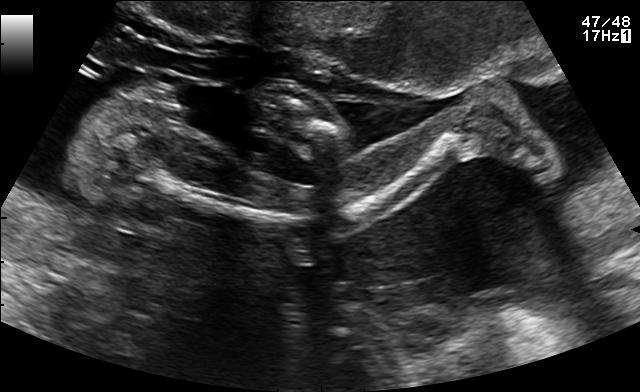
Which standard ultrasound plane is shown: fetal abdomen, fetal brain, fetal femur, fetal thorax, maternal cervix, or other? If it's fetal brain and one of the three standard brain planes (trans-thalamic, trans-cerebellum, trans-ventricular), name which.

Fetal femur